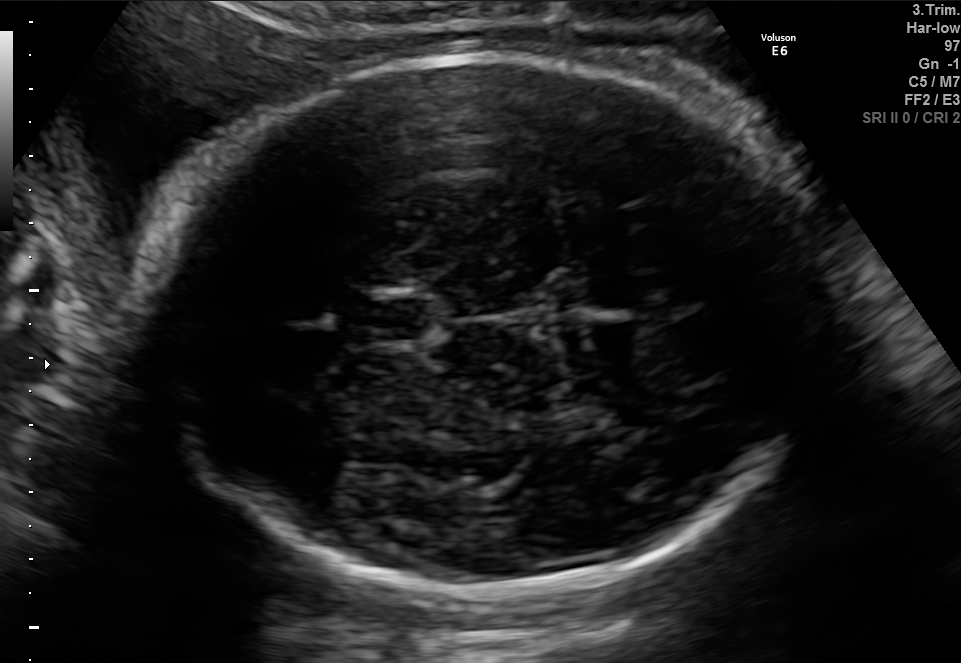
In this fetal brain, trans-thalamic plane, give the bounding box of the fetal head.

[155,55,822,586]